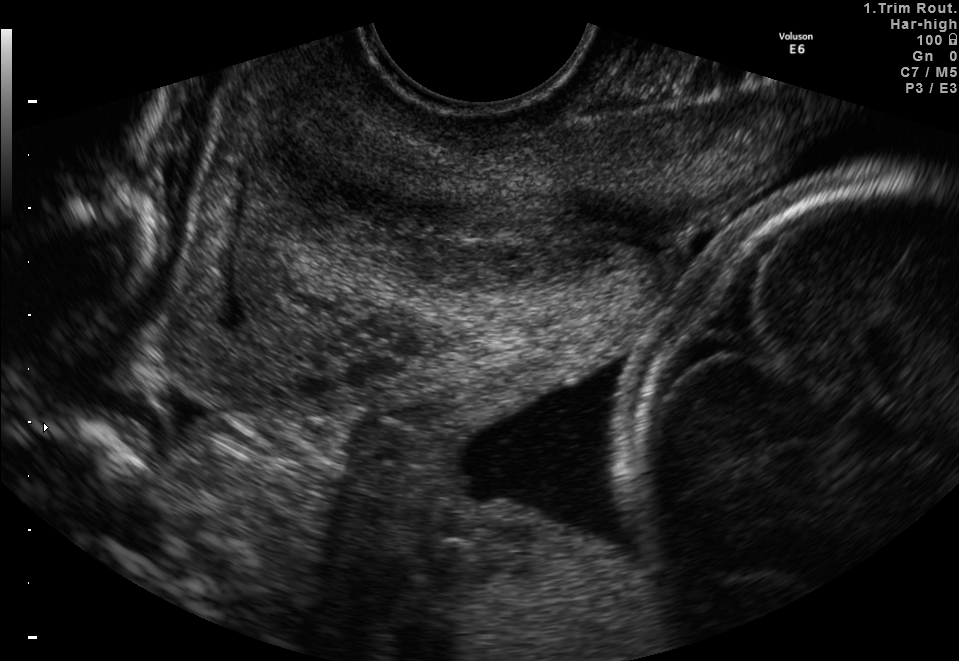
Which standard ultrasound plane is shown: fetal abdomen, fetal brain, fetal femur, fetal thorax, maternal cervix, or other? If it's fetal brain and one of the three standard brain planes (trans-thalamic, trans-cerebellum, trans-ventricular), name which.

Maternal cervix